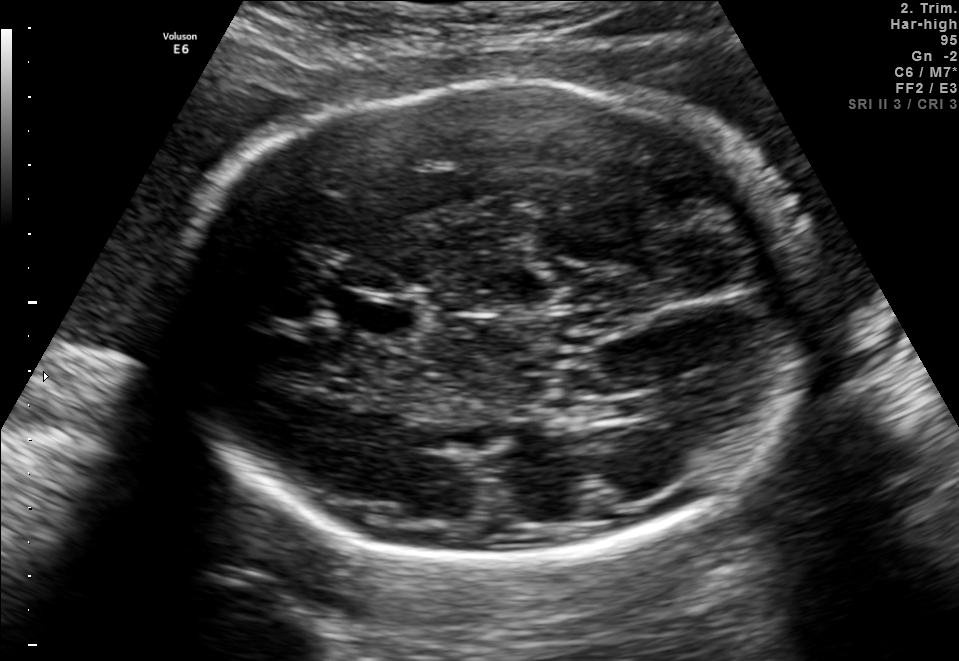
Fetal brain, trans-thalamic plane. Give [x1,y1,x2,y2] bounding boxes for each visible structure among: fetal head, CSP, LV.

Head: [170,80,819,559]
CSP: [345,295,417,338]
Lateral ventricle: [613,389,663,423]